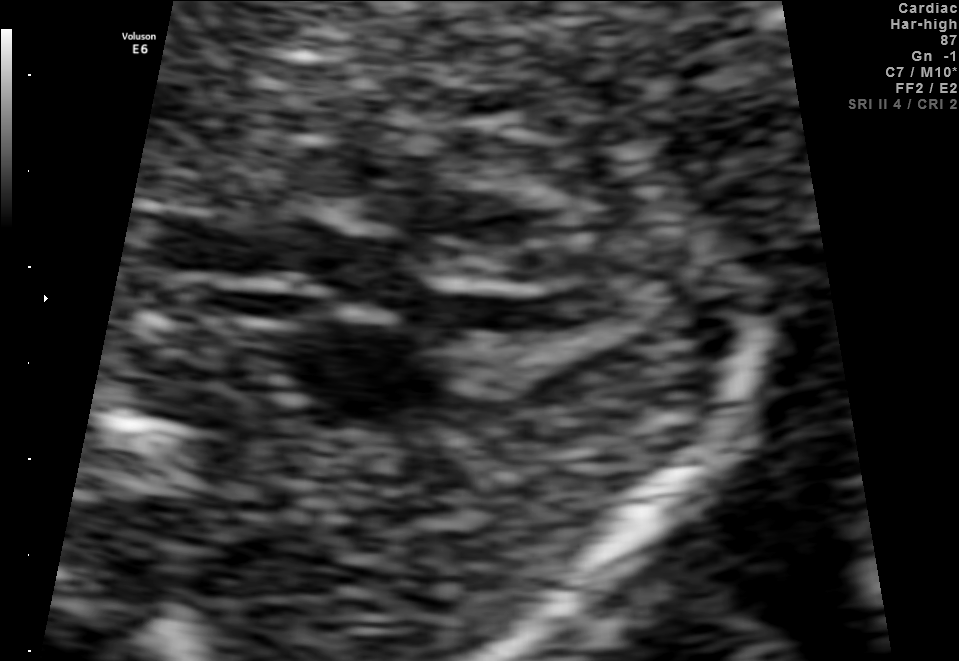
Identify the standard plane in this ultrasound image: fetal abdomen, fetal brain, fetal femur, fetal thorax, maternal cervix, or other. If it's fetal brain and one of the three standard brain planes (trans-thalamic, trans-cerebellum, trans-ventricular), name which.

Other